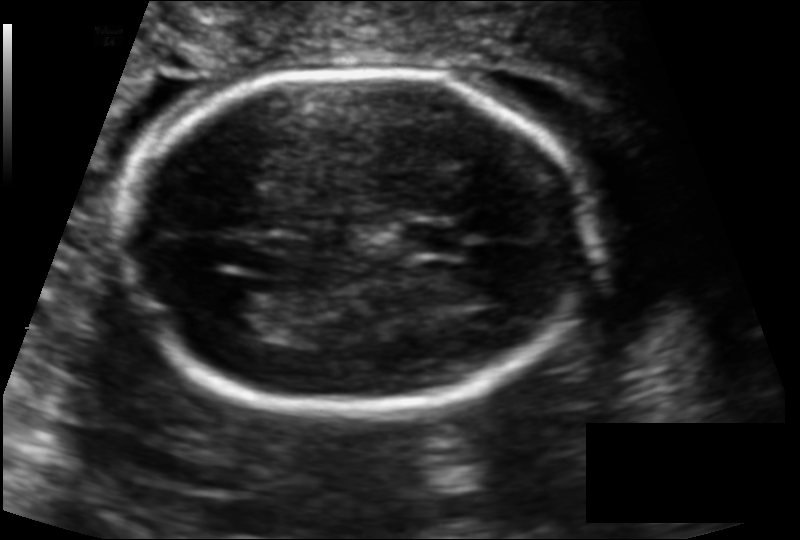
What is the fetal head circumference? Image width is 97.4 mm.

160.2 mm